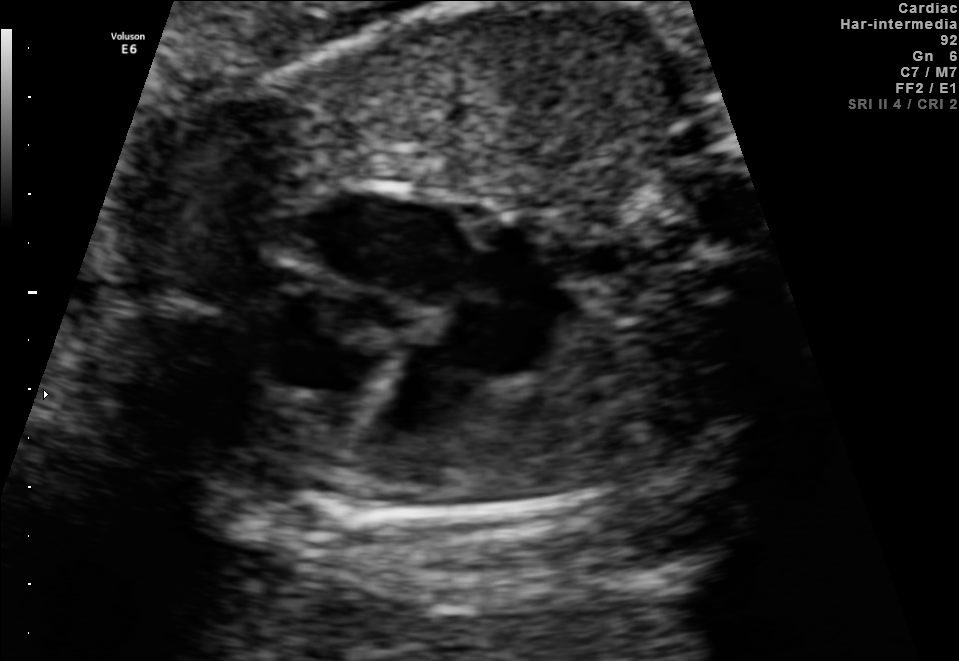
This is a 2D ultrasound frame. Does it show fetal abdomen, fetal brain, fetal femur, fetal thorax, maternal cervix, or other? If it's fetal brain and one of the three standard brain planes (trans-thalamic, trans-cerebellum, trans-ventricular), name which.

Fetal thorax